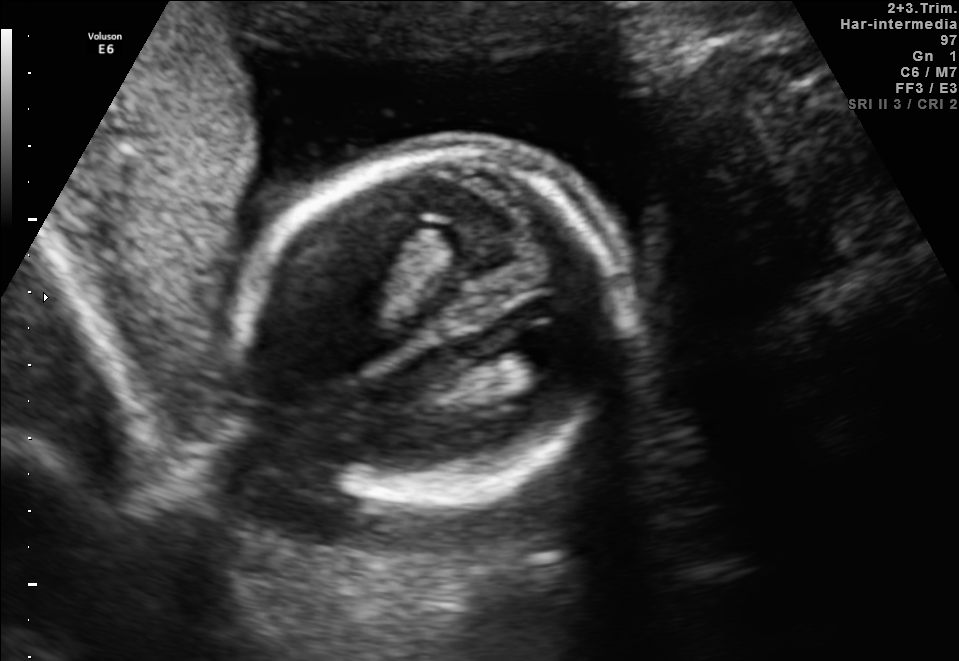
Fetal brain, trans-ventricular plane. Locate the lateral ventricle.

Lateral ventricle: [494,317,576,389]